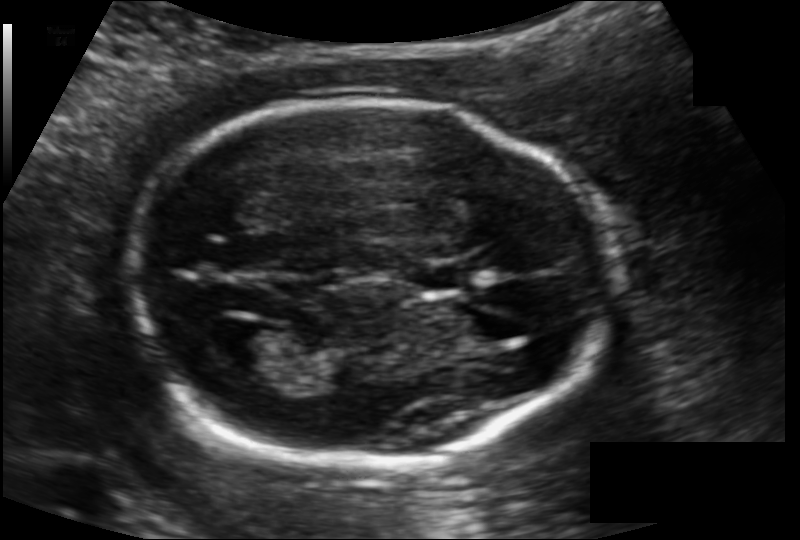
In this fetal head ultrasound, give bounding boxes for the head outline, cavum septum pellucidum (CSP), and lateral ventricle (LV), where visible. Image width: 96.5 mm.

Head: [127,101,615,463]
CSP: [416,261,468,292]
Lateral ventricle: [211,322,286,378]